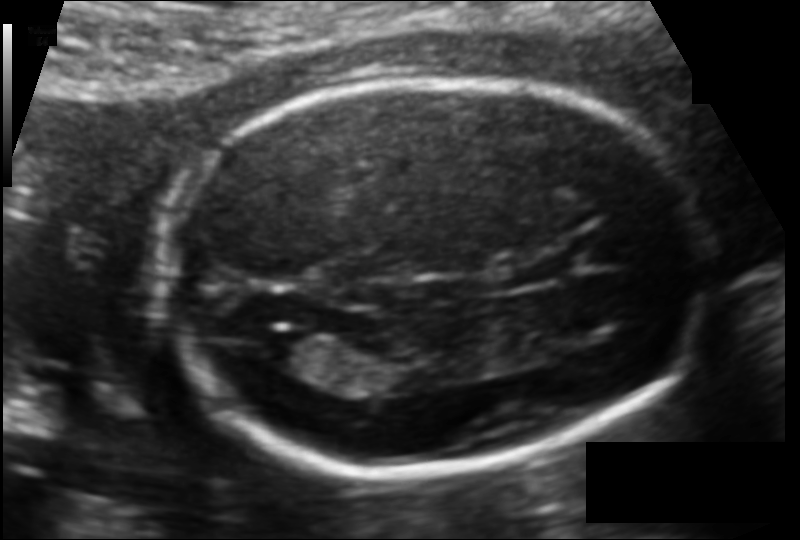
Fetal head ultrasound. Image width: 87.1 mm. Where is the cavum septum pellucidum?

CSP bounding box: [513,254,564,287]